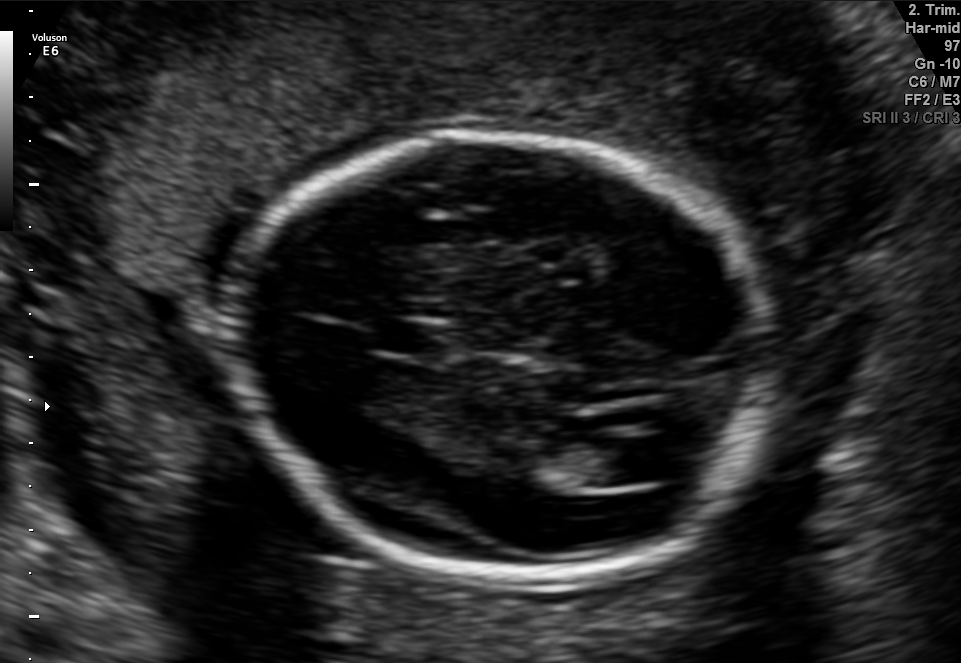
Fetal brain, trans-ventricular plane. Locate the fetal head and, if visible, the cavum septum pellucidum (CSP) and lateral ventricle (LV). Give bounding boxes as [x1,y1,x2,y2].

Head: [228,124,777,593]
CSP: [374,320,431,355]
Lateral ventricle: [599,432,679,489]